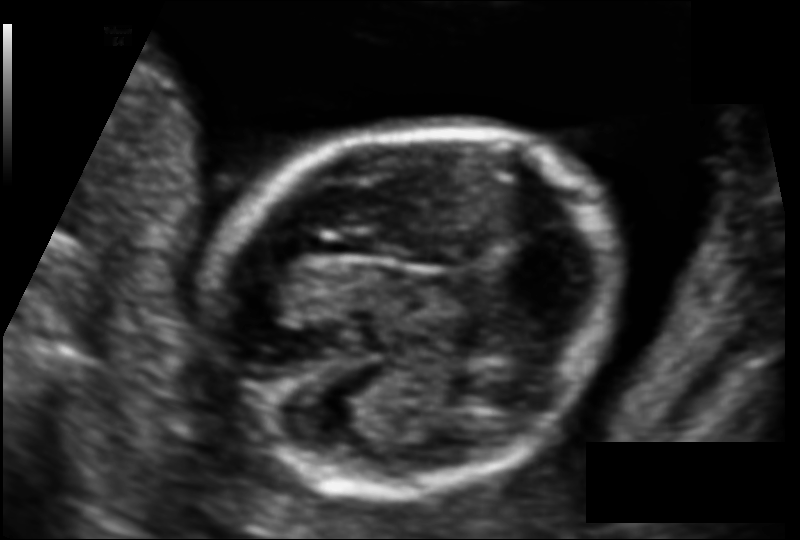
From this fetal ultrasound, estimate the head circumference (image width 79.2 mm).

Head circumference: 123.4 mm.